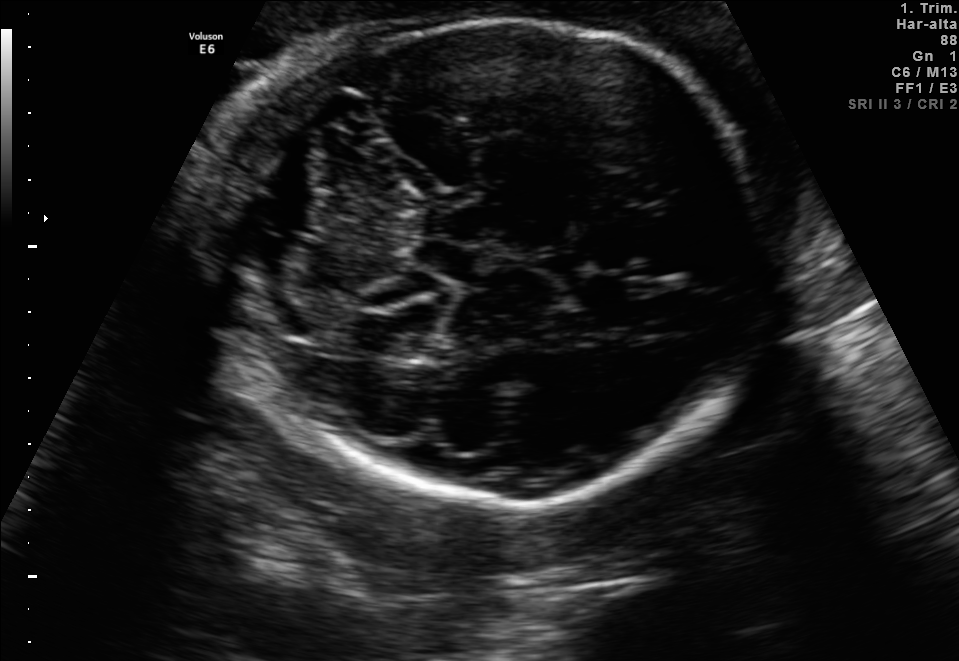
In this fetal brain, trans-cerebellum plane, give the bounding box of the fetal head.

[214,18,769,507]